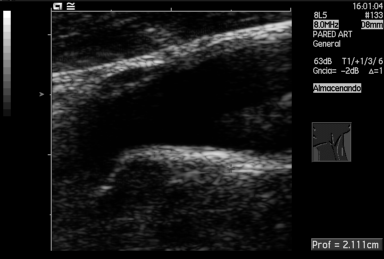
Which standard ultrasound plane is shown: fetal abdomen, fetal brain, fetal femur, fetal thorax, maternal cervix, or other? If it's fetal brain and one of the three standard brain planes (trans-thalamic, trans-cerebellum, trans-ventricular), name which.

Other